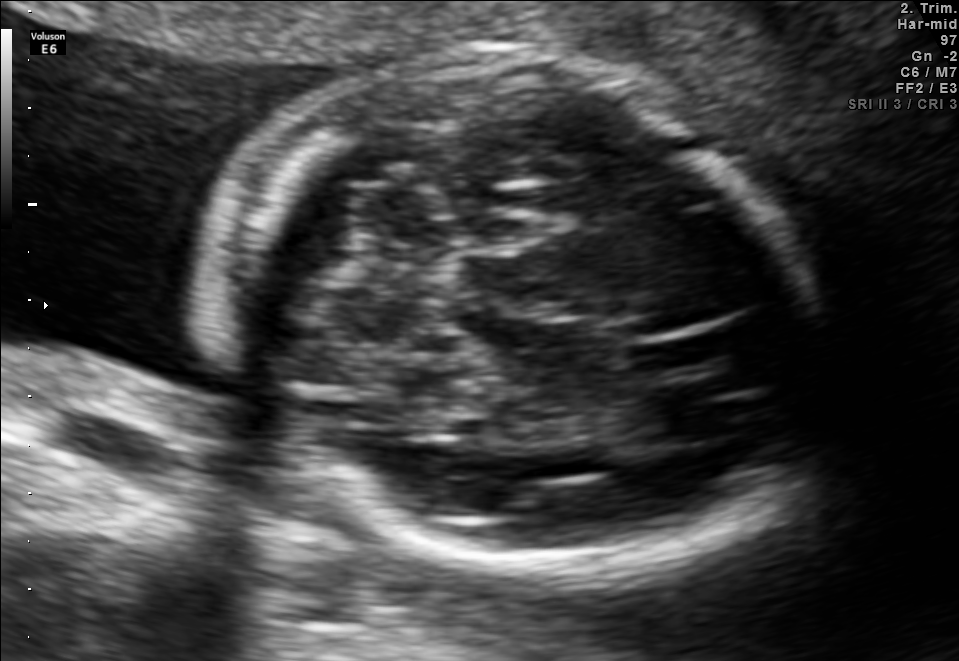
In this fetal brain, trans-cerebellum plane, give the bounding box of the fetal head.

[217,54,822,581]